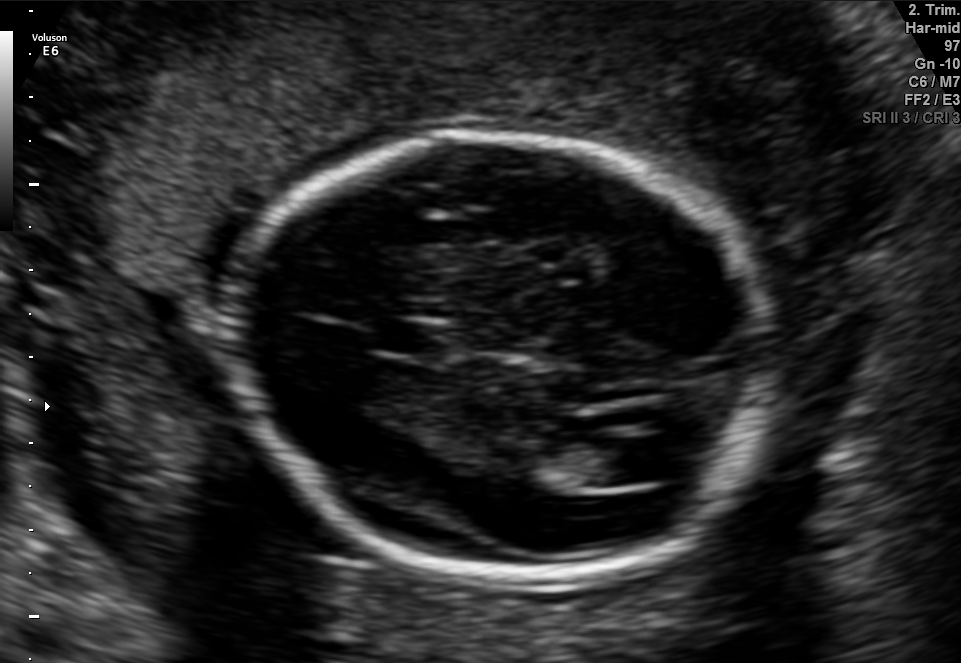
In this fetal brain, trans-ventricular plane, give the bounding box of the fetal head.

[228,124,777,593]